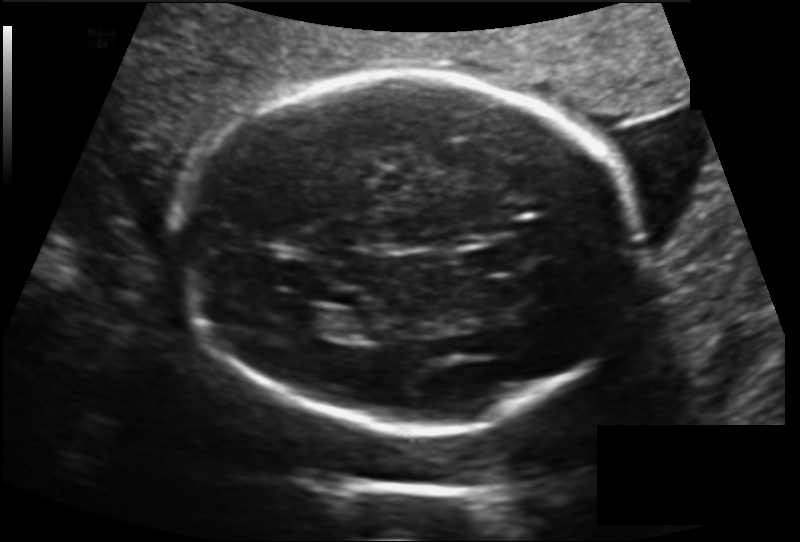
Fetal head ultrasound. Image width: 127.7 mm. Locate the fetal head and, if visible, the cavum septum pellucidum (CSP) and lateral ventricle (LV). Give bounding boxes as [x1,y1,x2,y2].

Head: [175,71,645,421]
CSP: [458,238,521,282]
Lateral ventricle: [285,305,343,337]